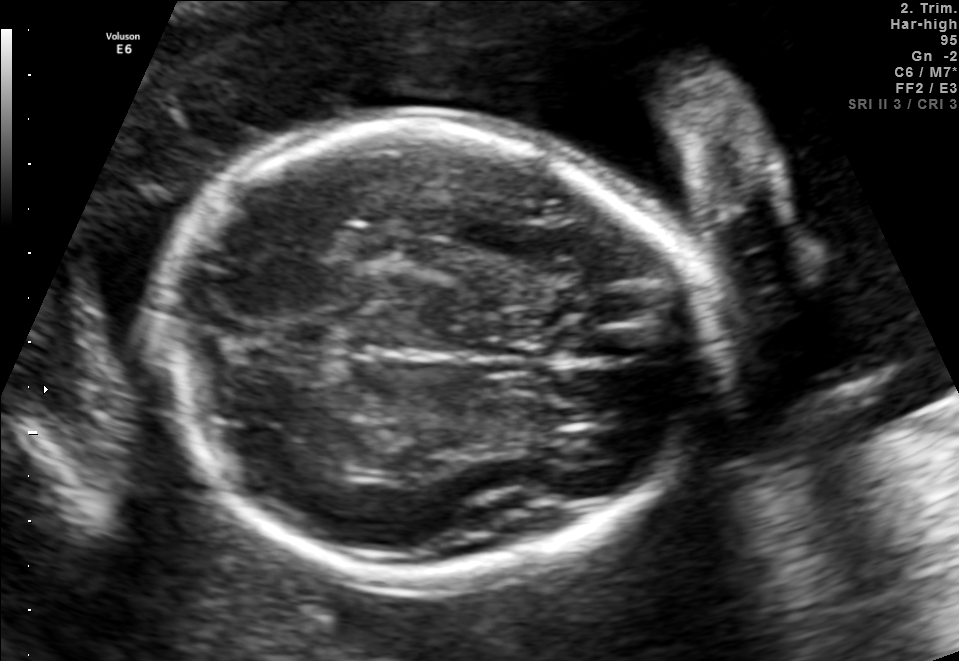
Fetal brain, trans-thalamic plane. Locate the fetal head.

Head: [165,120,714,587]